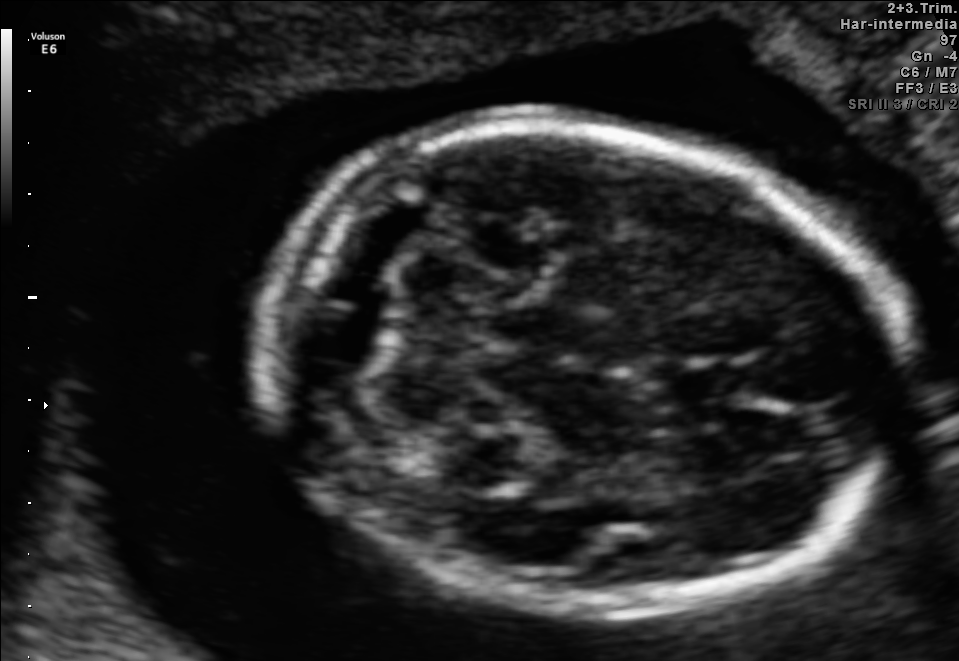
Fetal brain, trans-cerebellum plane. Locate the fetal head.

Head: [260,127,909,614]